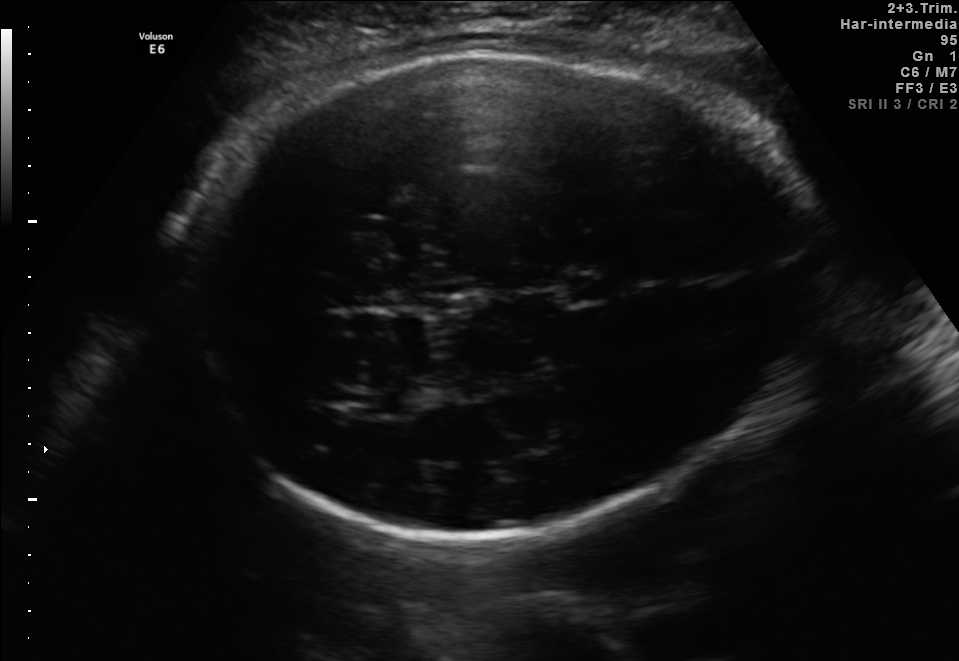
In this fetal brain, trans-thalamic plane, give the bounding box of the lateral ventricle.

[340,389,411,415]